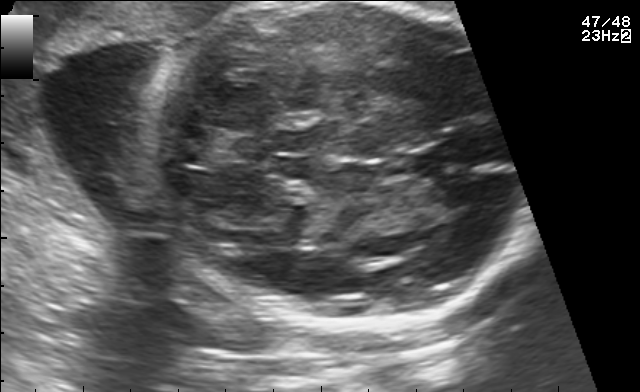
In this fetal brain, trans-thalamic plane, give bounding boxes for the cavum septum pellucidum (CSP) and lateral ventricle (LV), where visible.

CSP: [408,140,456,173]